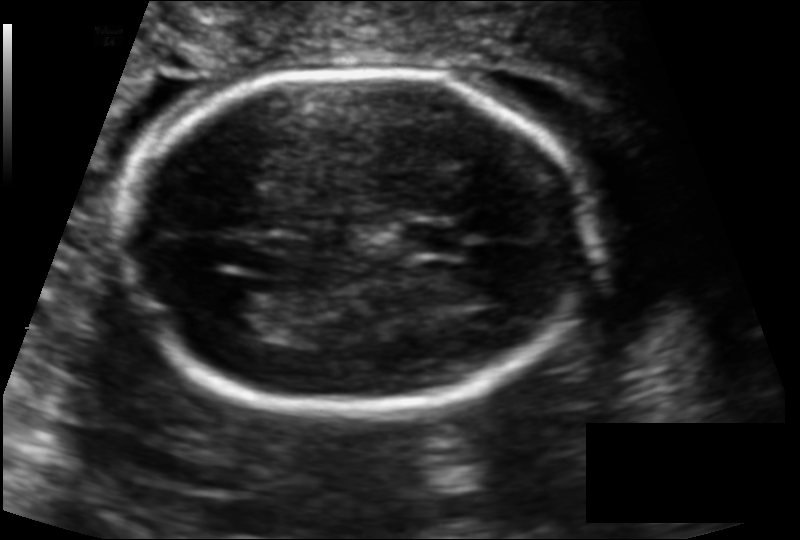
In this fetal head ultrasound, give the bounding box of the fetal head. Image width: 97.4 mm.

[122,69,593,413]